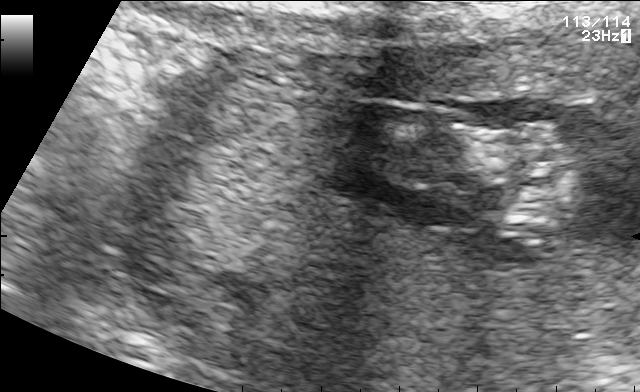
This is a 2D ultrasound frame. Does it show fetal abdomen, fetal brain, fetal femur, fetal thorax, maternal cervix, or other? If it's fetal brain and one of the three standard brain planes (trans-thalamic, trans-cerebellum, trans-ventricular), name which.

Other